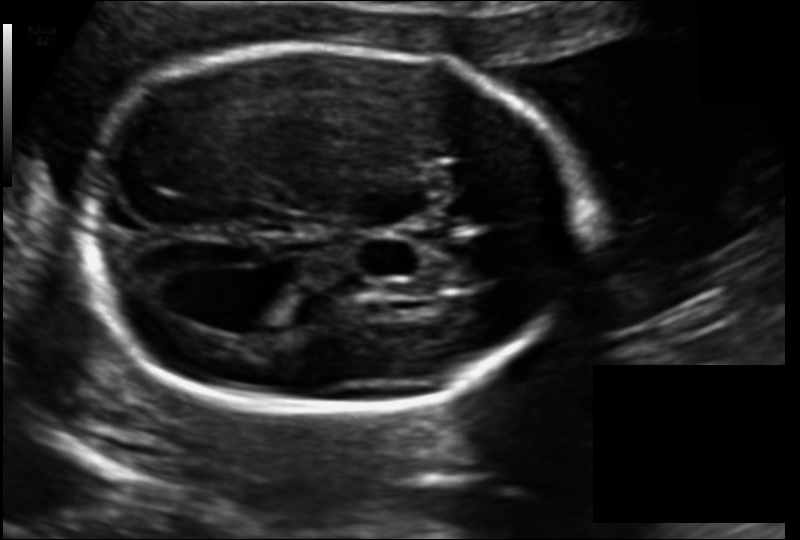
From this fetal ultrasound, estimate the head circumference (image width 102.4 mm).

Head circumference: 182.7 mm.